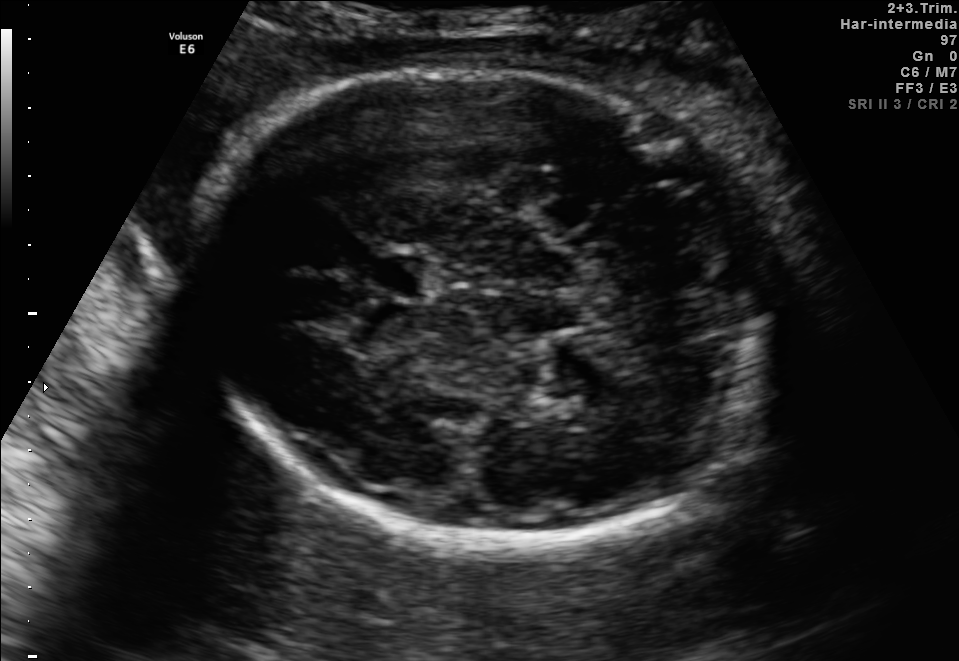
Fetal brain, trans-thalamic plane. Where is the fetal head?

Head bounding box: [185,67,770,552]